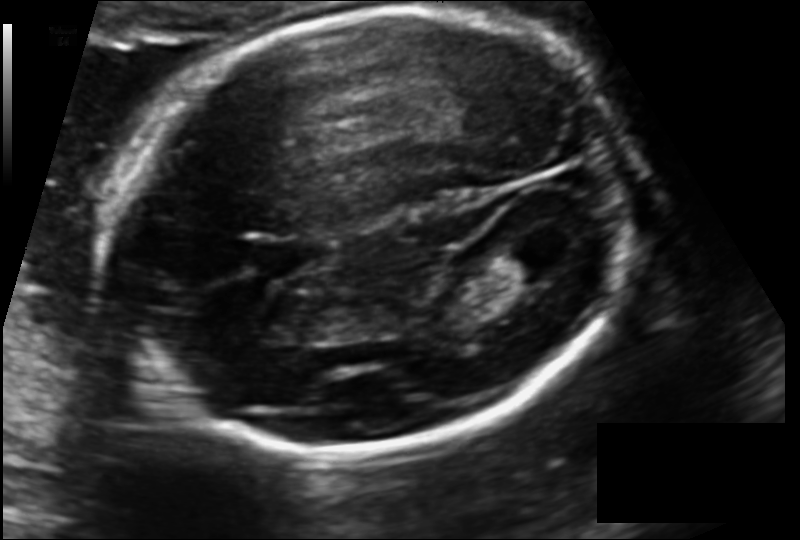
Estimate the fetal head circumference from this 2D ultrasound. Image width: 105.5 mm.

Head circumference: 204.9 mm.